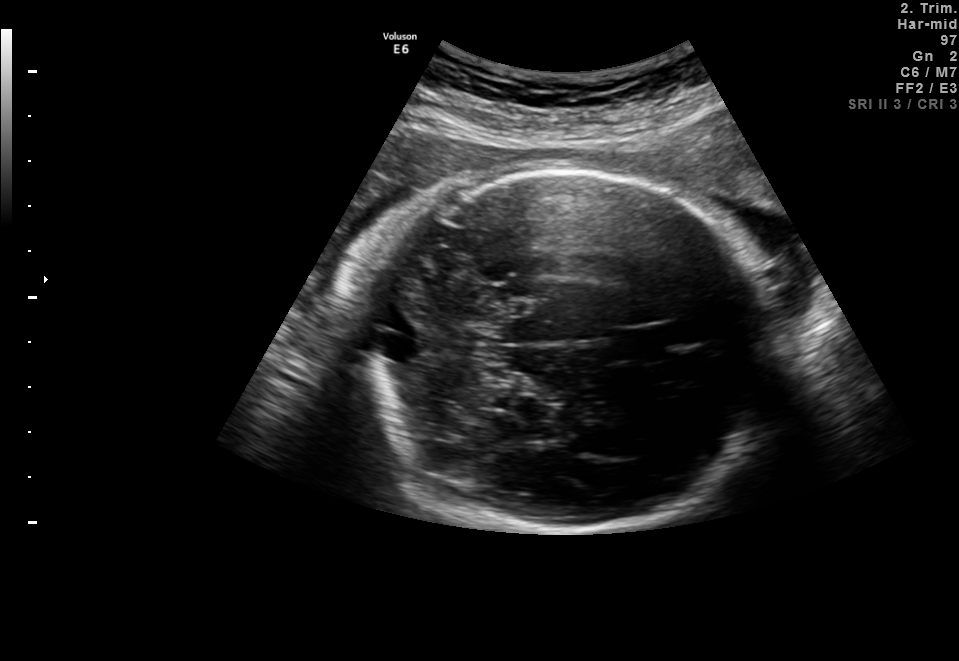
In this fetal brain, trans-cerebellum plane, give the bounding box of the fetal head.

[358,170,775,535]